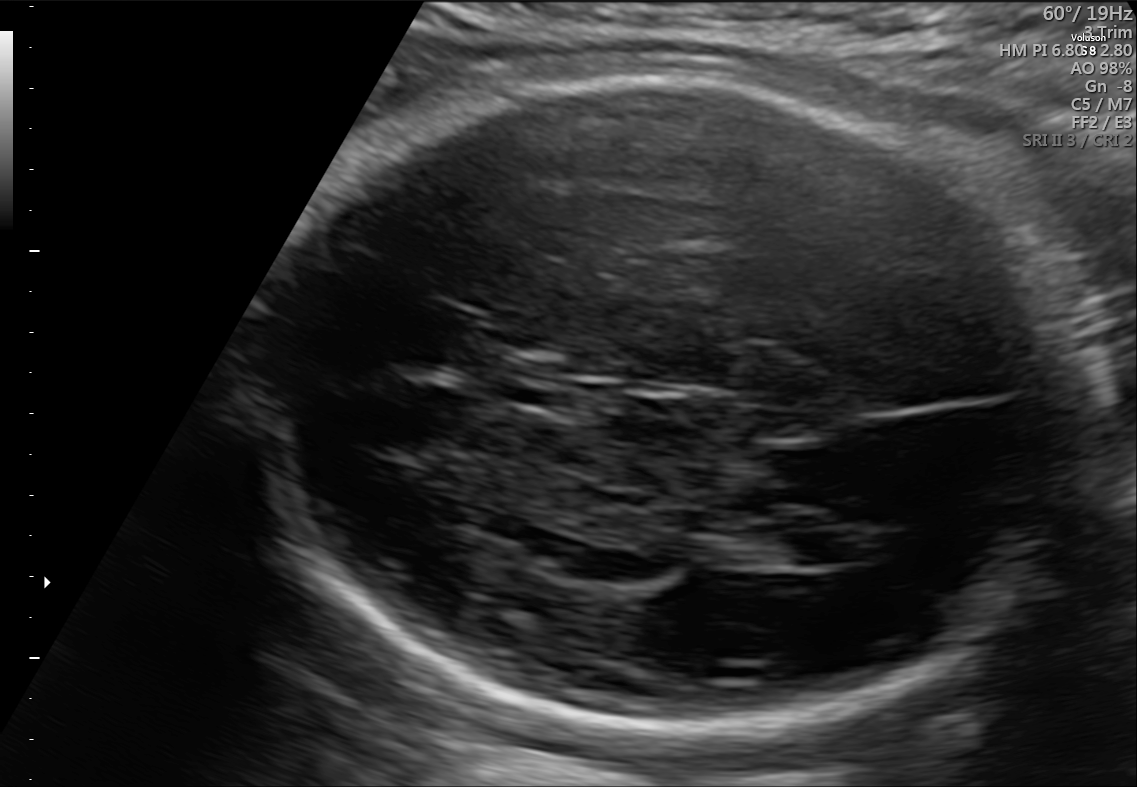
In this fetal brain, trans-ventricular plane, give the bounding box of the fetal head.

[253,54,1107,748]